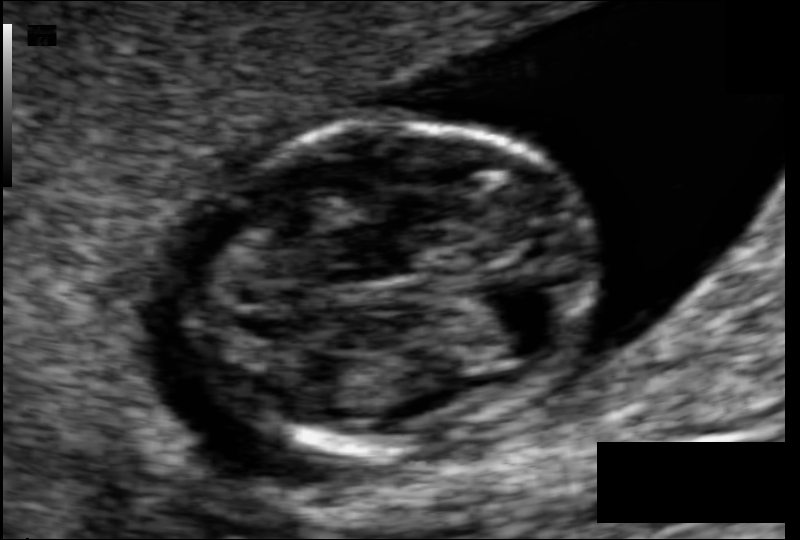
Fetal head ultrasound. Image width: 49.9 mm. Locate the fetal head.

Head: [184,122,594,451]